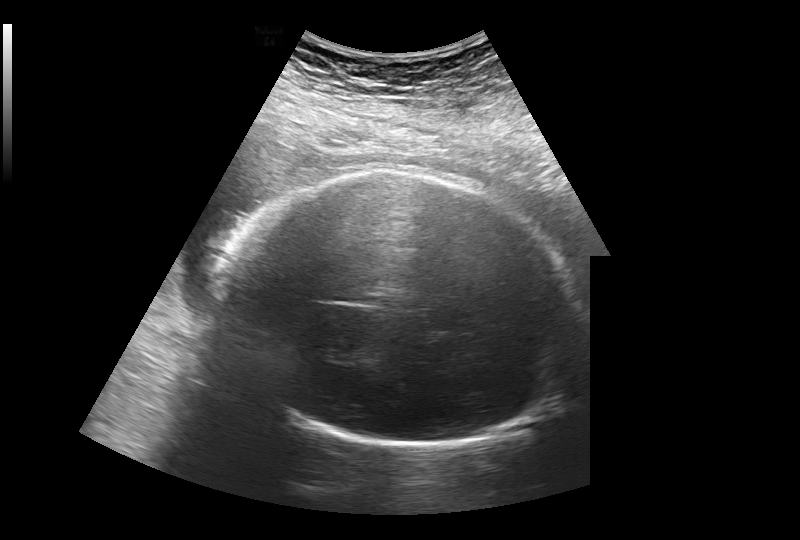
In this fetal head ultrasound, give the bounding box of the fetal head. Image width: 246.2 mm.

[221,172,577,447]